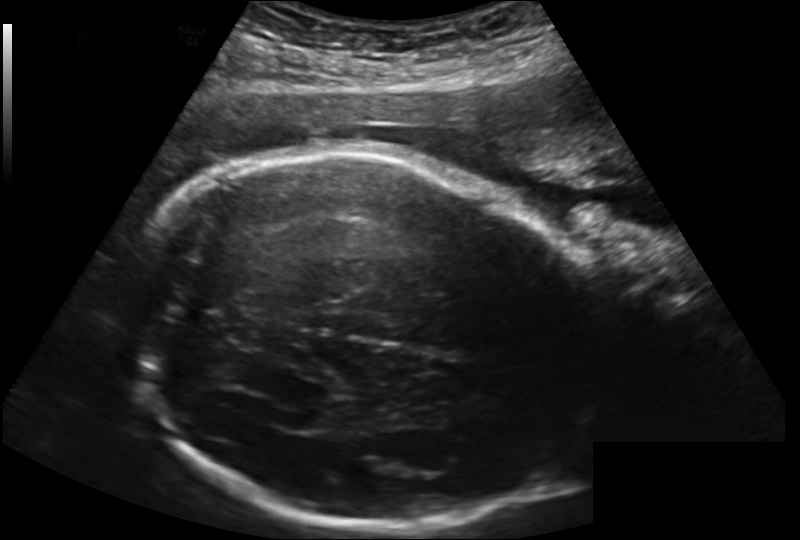
Fetal head ultrasound. Image width: 161.7 mm. Locate the fetal head.

Head: [125,150,601,529]